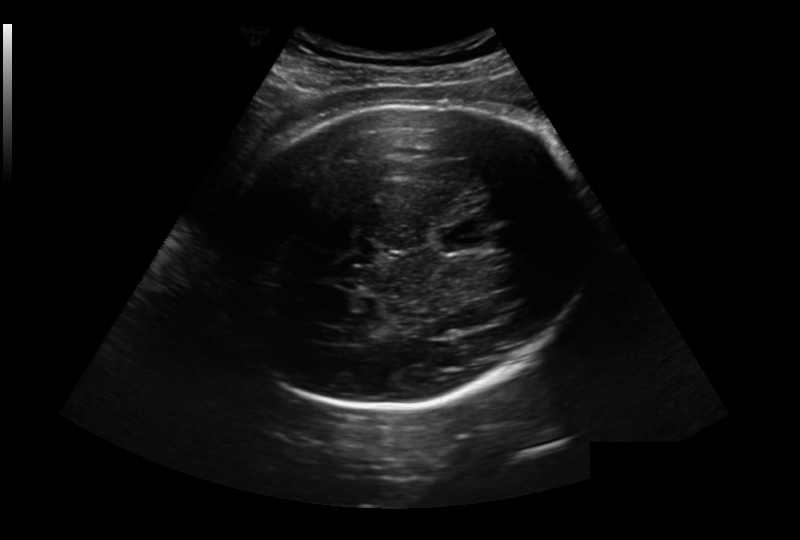
In this fetal head ultrasound, give bounding boxes for the head outline, cavum septum pellucidum (CSP), and lateral ventricle (LV), where visible. Image width: 224.8 mm.

Head: [215,107,591,410]
CSP: [435,220,494,255]
Lateral ventricle: [312,326,351,346]